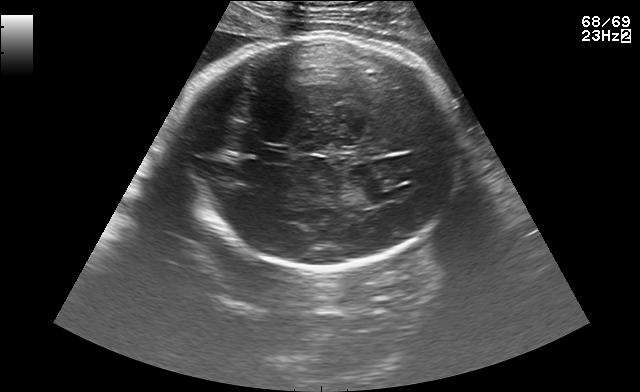
Fetal brain, trans-thalamic plane. Locate the fetal head and, if visible, the cavum septum pellucidum (CSP) and lateral ventricle (LV). Give bounding boxes as [x1,y1,x2,y2].

Head: [172,38,467,266]
CSP: [262,150,290,164]
Lateral ventricle: [381,181,414,203]